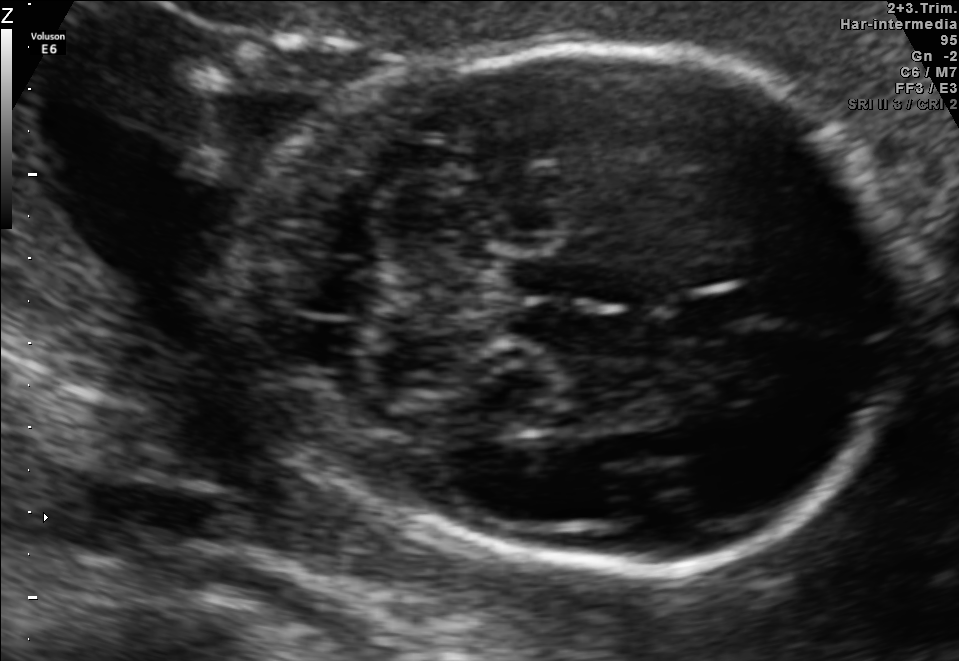
Fetal brain, trans-cerebellum plane. Give [x1,y1,x2,y2] bounding boxes for each visible structure among: fetal head, CSP, LV.

Head: [234,46,913,569]
CSP: [667,279,763,342]